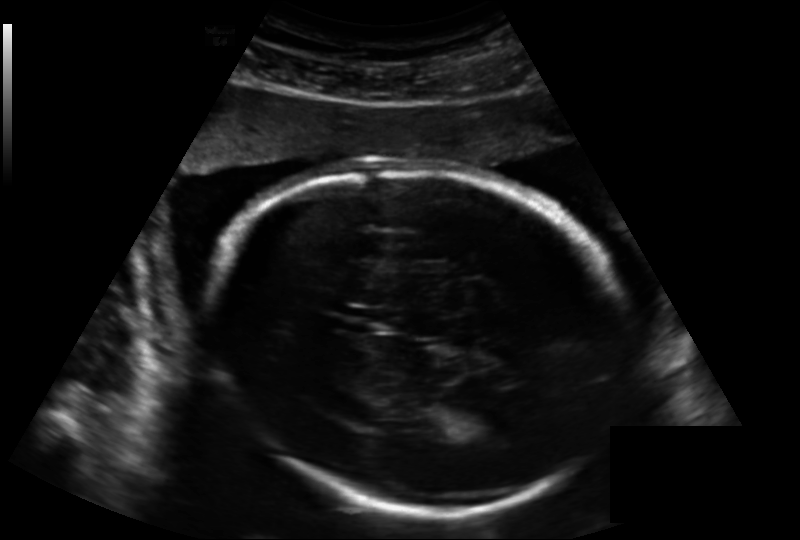
Fetal head ultrasound. Image width: 150.3 mm. Where is the fetal head?

Head bounding box: [204,167,632,510]